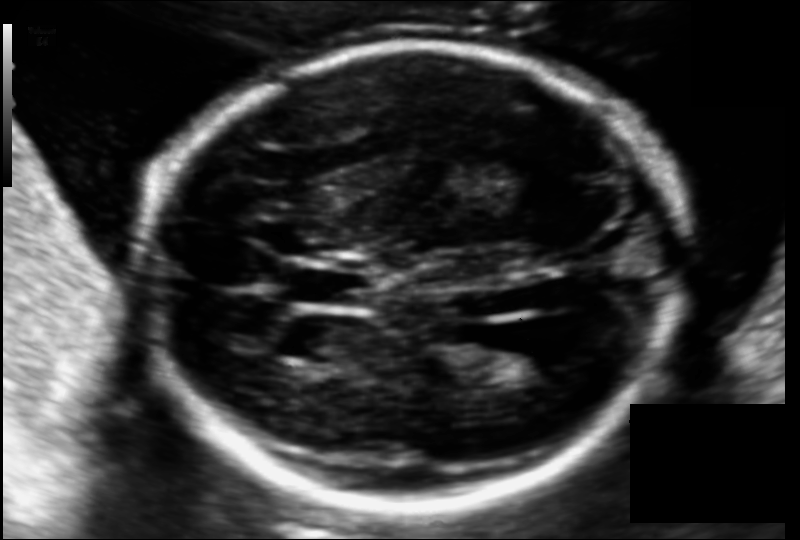
Estimate the fetal head circumference from this 2D ultrasound. Image width: 94.4 mm.

Head circumference: 191.5 mm.